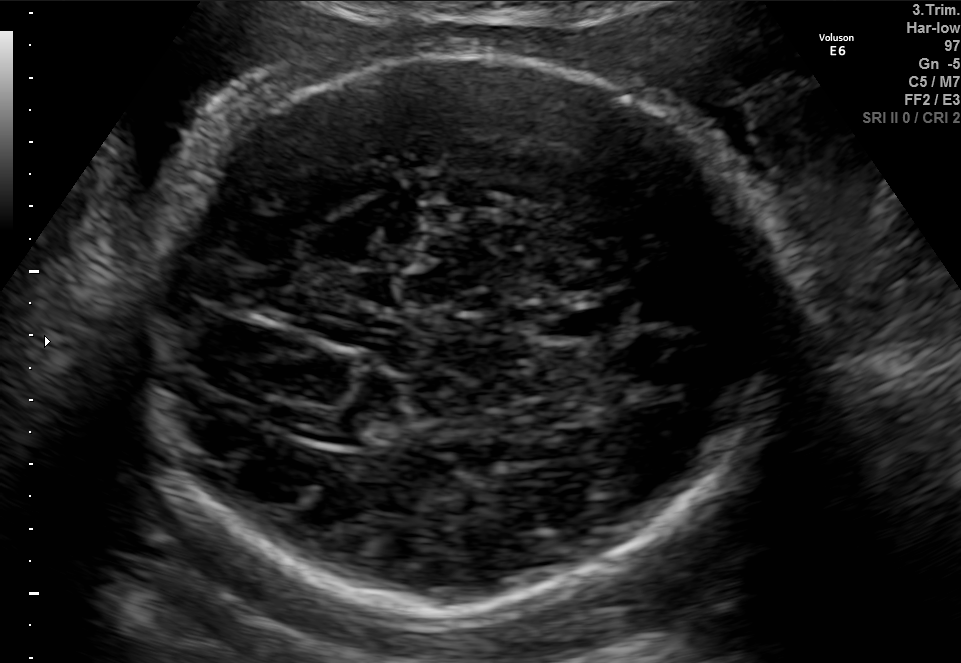
Fetal brain, trans-thalamic plane. Locate the lateral ventricle.

Lateral ventricle: [290,404,368,447]